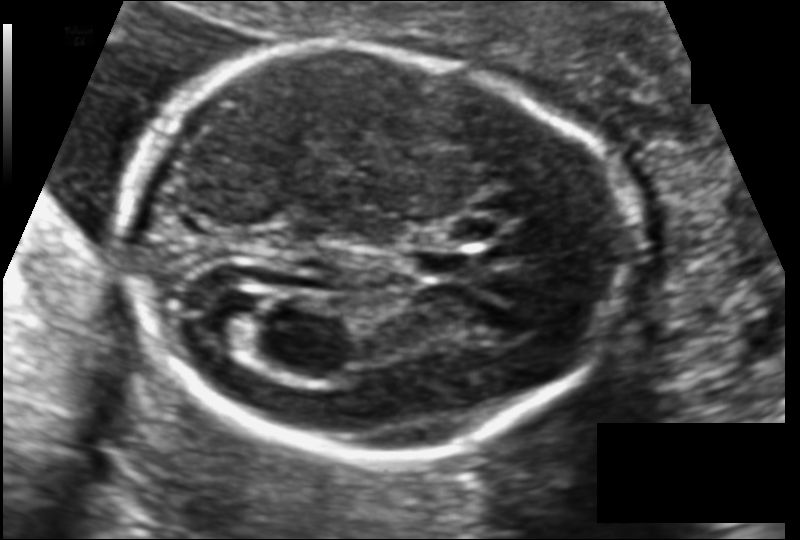
Fetal head ultrasound. Image width: 93.1 mm. Where is the lateral ventricle?

Lateral ventricle bounding box: [189,282,271,356]